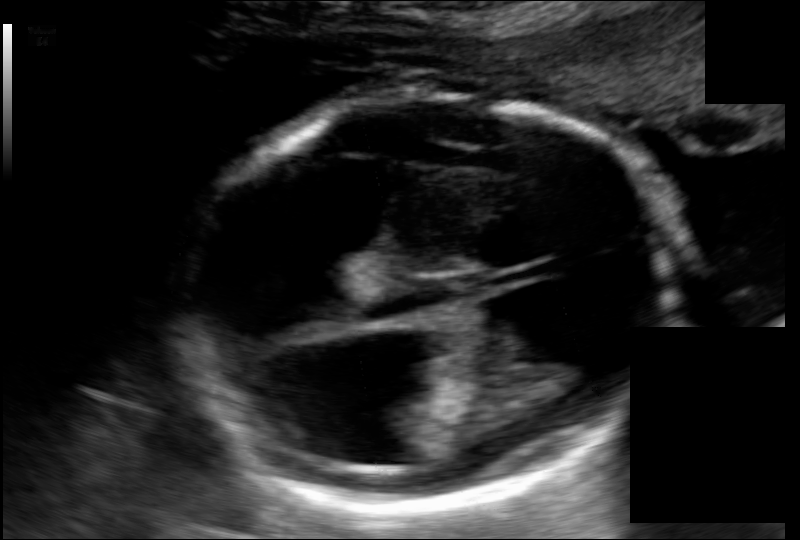
From this fetal ultrasound, estimate the head circumference (image width 107.8 mm).

Head circumference: 196.9 mm.